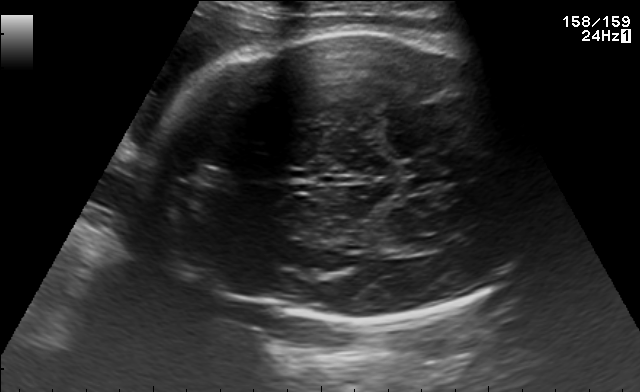
Fetal brain, trans-thalamic plane. Locate the fetal head and, if visible, the cavum septum pellucidum (CSP) and lateral ventricle (LV). Give bounding boxes as [x1,y1,x2,y2].

Head: [141,27,532,324]
Lateral ventricle: [380,236,429,259]